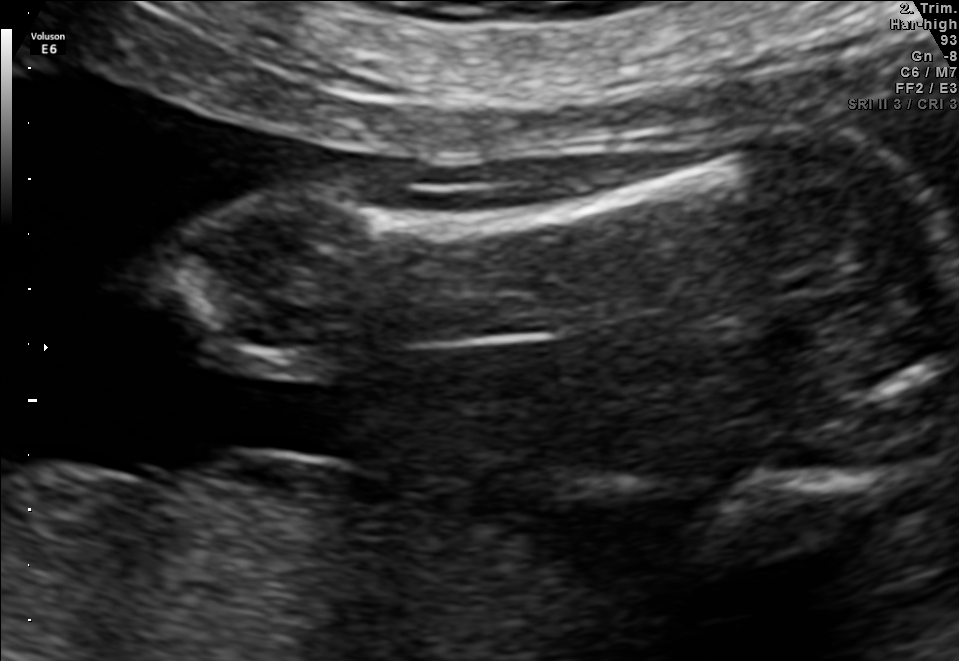
This is a 2D ultrasound frame. Does it show fetal abdomen, fetal brain, fetal femur, fetal thorax, maternal cervix, or other? If it's fetal brain and one of the three standard brain planes (trans-thalamic, trans-cerebellum, trans-ventricular), name which.

Fetal femur